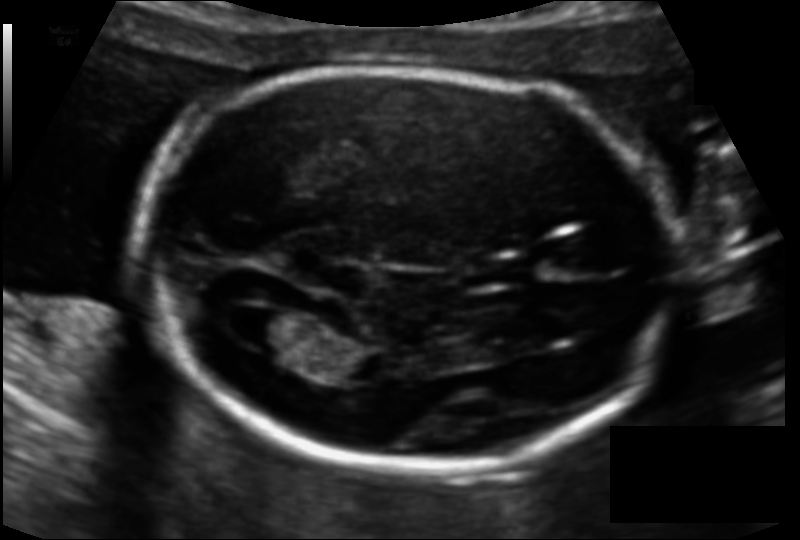
Fetal head ultrasound. Image width: 89.1 mm. Locate the fetal head.

Head: [140,66,673,471]